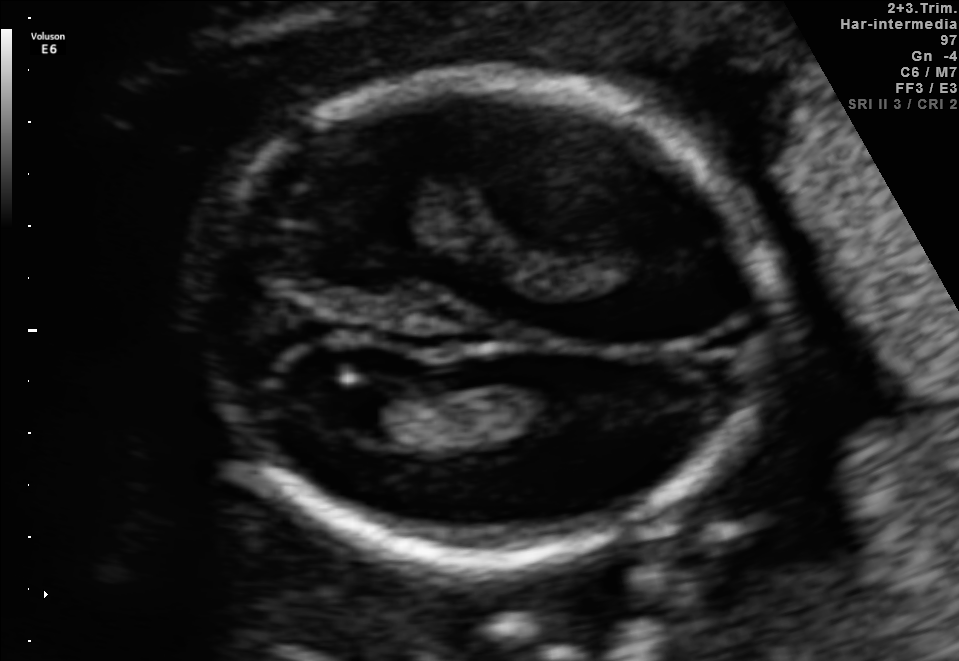
Fetal brain, trans-ventricular plane. Where is the fetal head?

Head bounding box: [176,66,793,575]